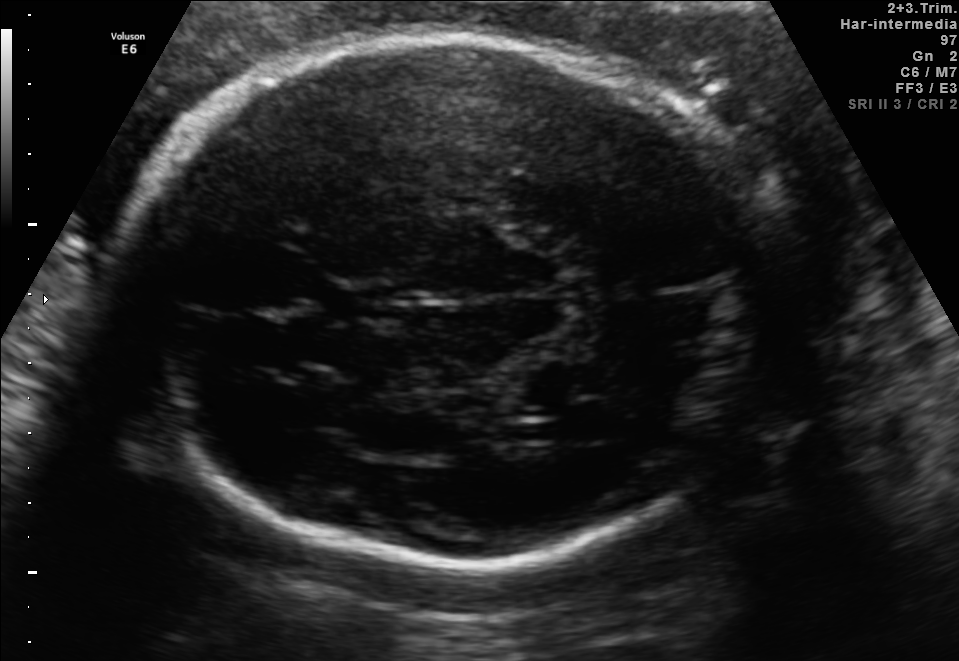
In this fetal brain, trans-thalamic plane, give the bounding box of the lateral ventricle.

[529,414,585,445]